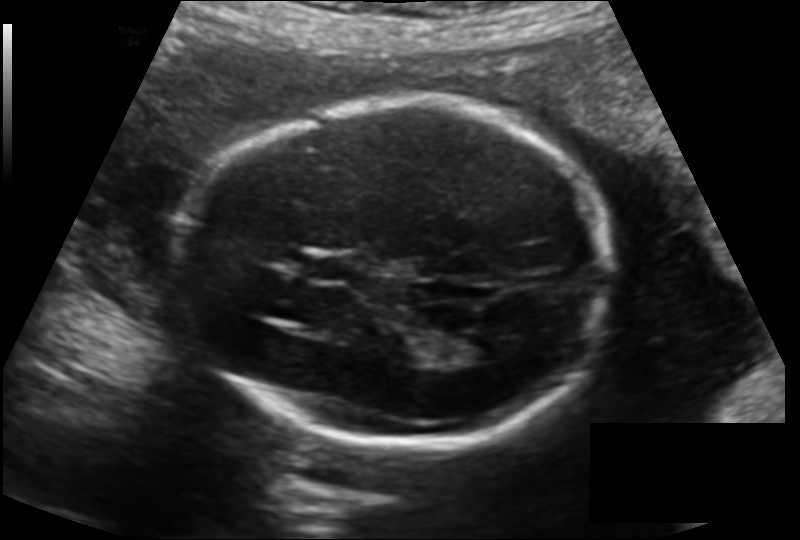
In this fetal head ultrasound, give the bounding box of the cavum septum pellucidum. Image width: 115.3 mm.

[309,256,362,282]